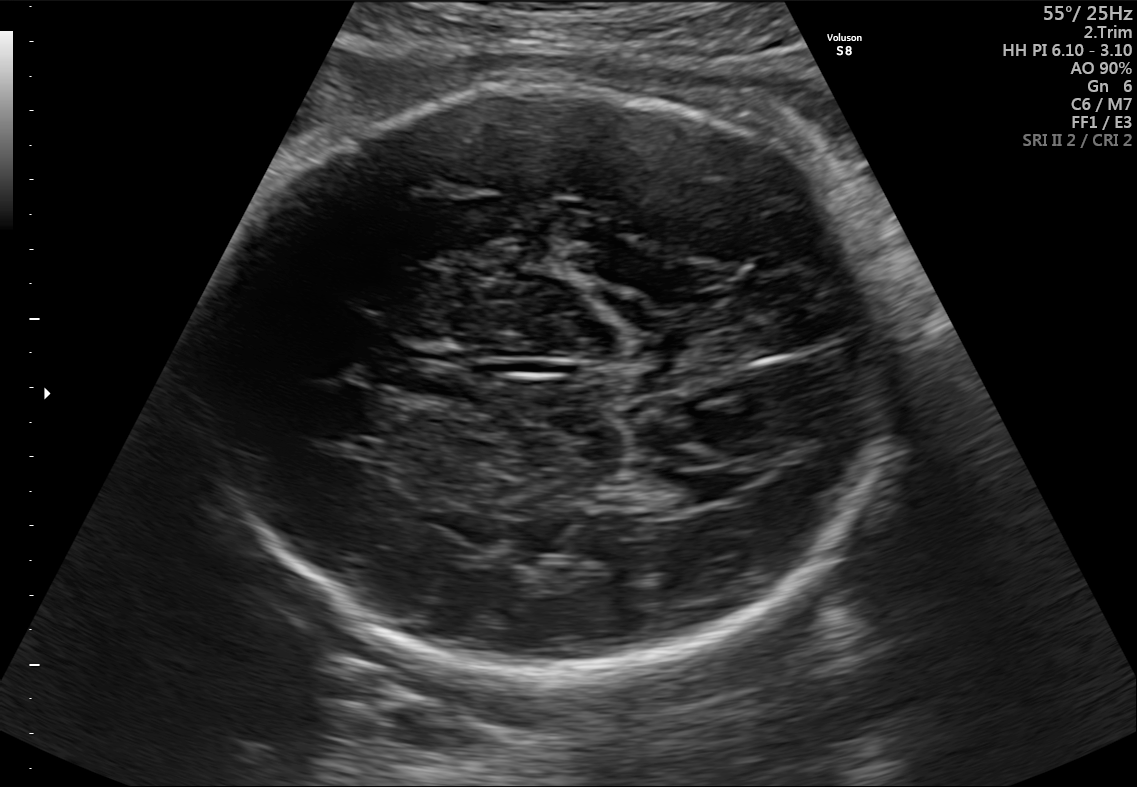
In this fetal brain, trans-thalamic plane, give the bounding box of the cavum septum pellucidum.

[394,362,481,405]